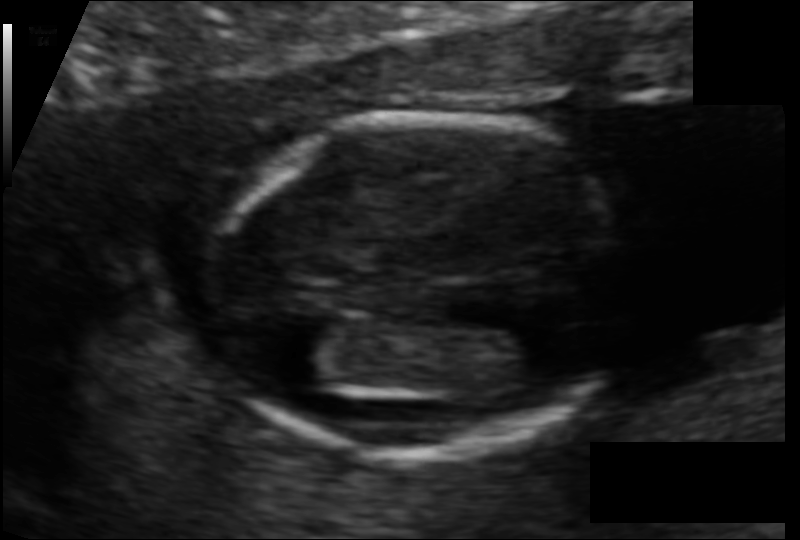
Estimate the fetal head circumference from this 2D ultrasound.

Head circumference: 101.1 mm (image width 65.5 mm).